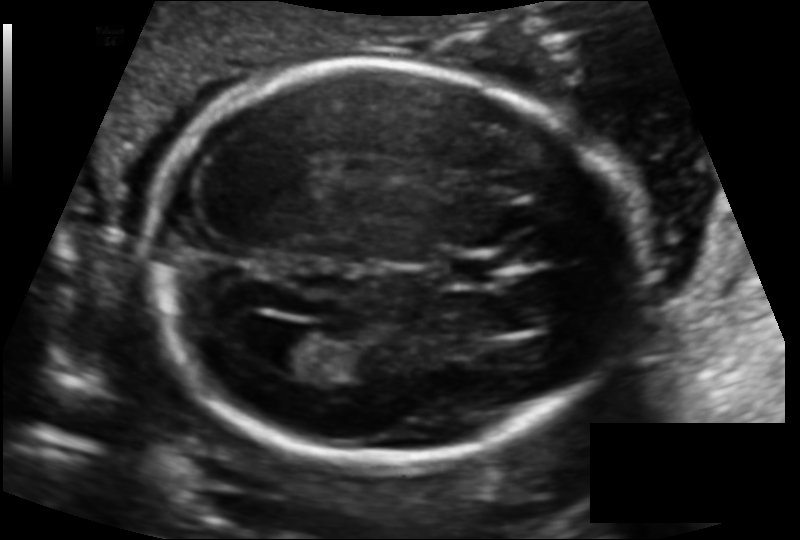
In this fetal head ultrasound, give the bounding box of the cavum septum pellucidum. Image width: 100.1 mm.

[445,254,504,286]